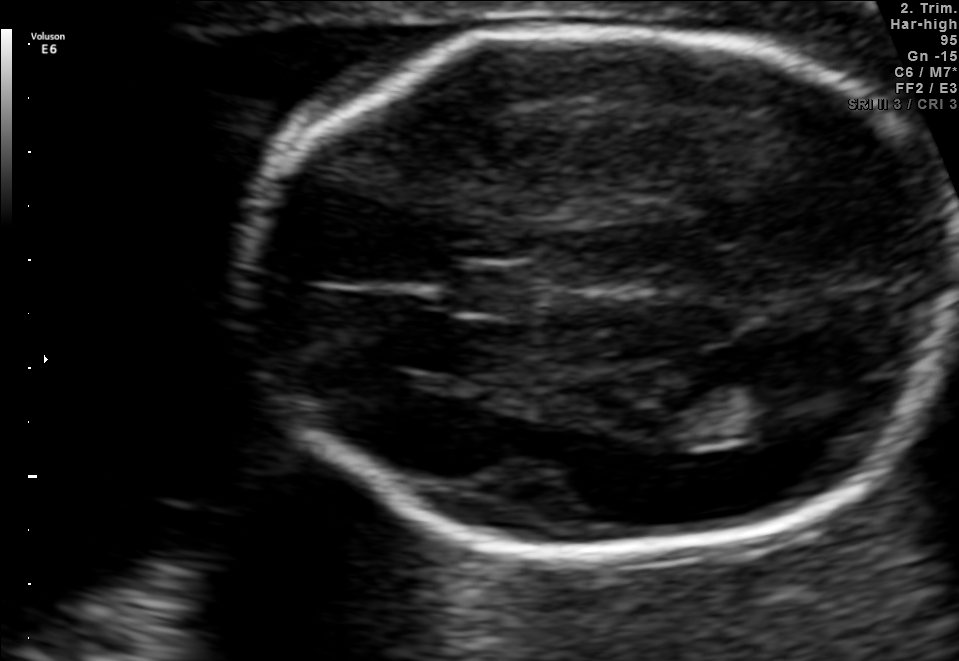
Fetal brain, trans-thalamic plane. Locate the fetal head and, if visible, the cavum septum pellucidum (CSP) and lateral ventricle (LV). Give bounding boxes as [x1,y1,x2,y2].

Head: [240,29,958,552]
CSP: [453,265,531,313]
Lateral ventricle: [723,362,840,444]